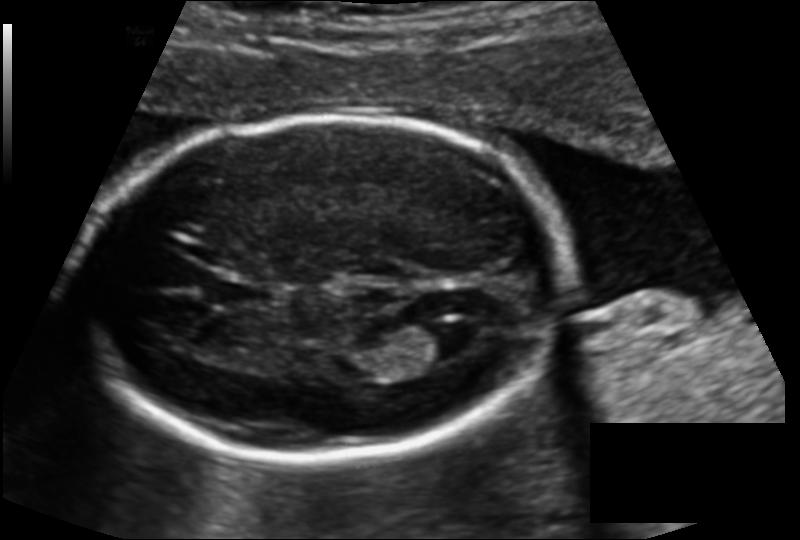
What is the fetal head circumference? Image width is 109.1 mm.

183.1 mm